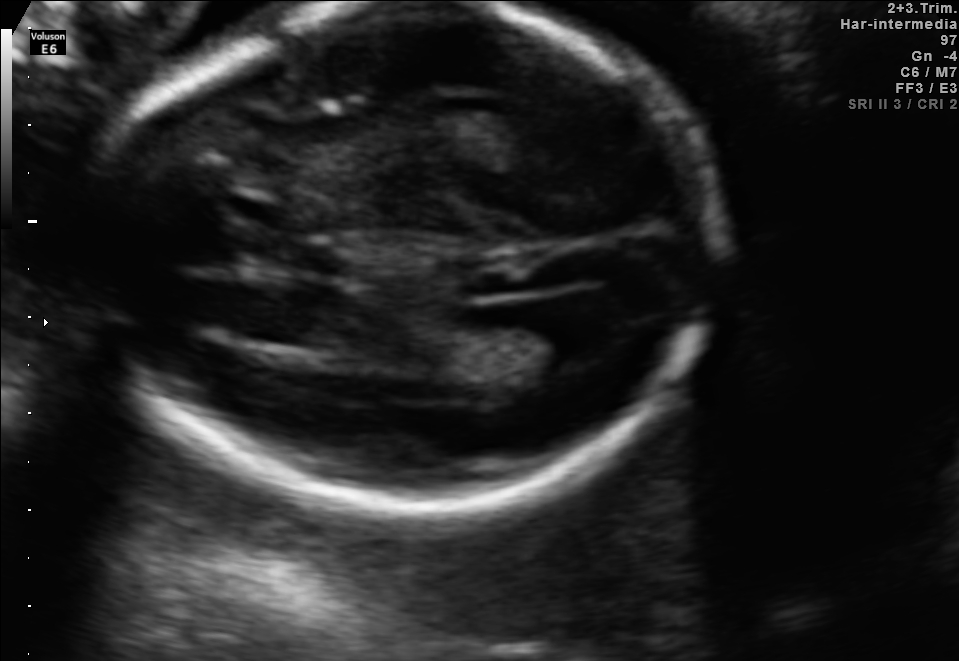
Fetal brain, trans-ventricular plane. Locate the fetal head and, if visible, the cavum septum pellucidum (CSP) and lateral ventricle (LV). Give bounding boxes as [x1,y1,x2,y2].

Head: [74,1,741,526]
Lateral ventricle: [505,286,623,380]